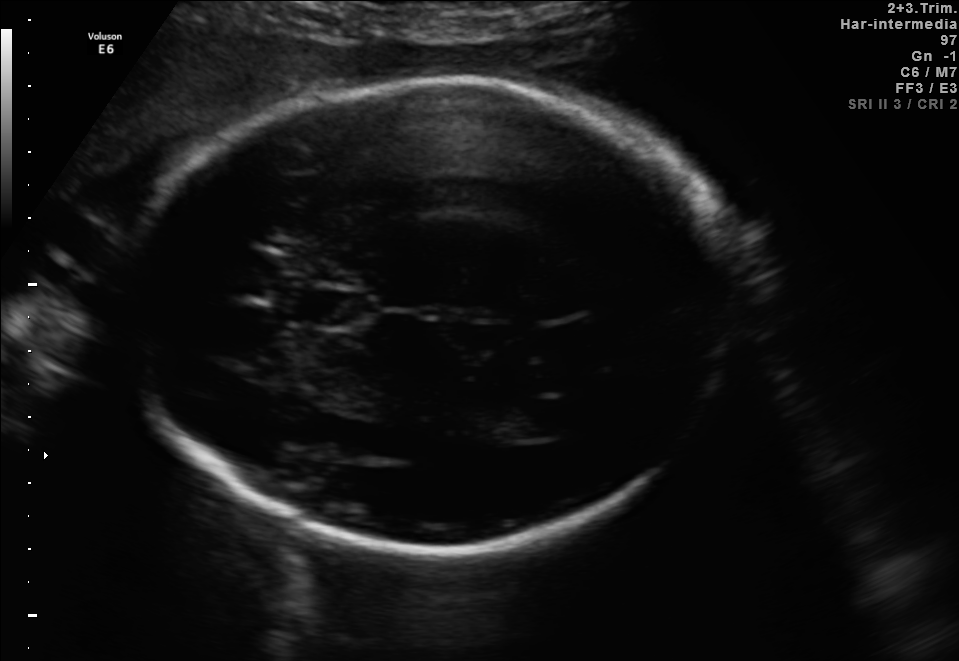
In this fetal brain, trans-thalamic plane, give the bounding box of the fetal head.

[123,78,734,551]